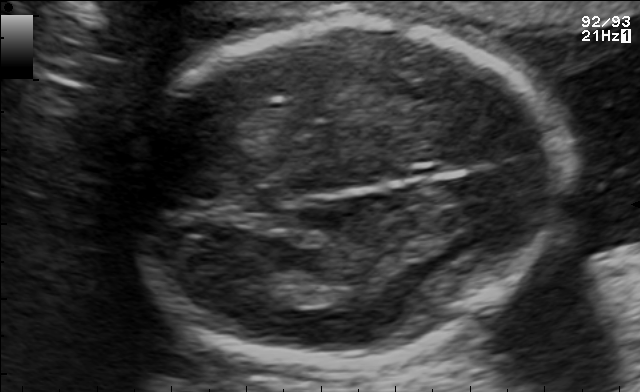
Fetal brain, trans-thalamic plane. Where is the lateral ventricle?

Lateral ventricle bounding box: [250,285,305,308]